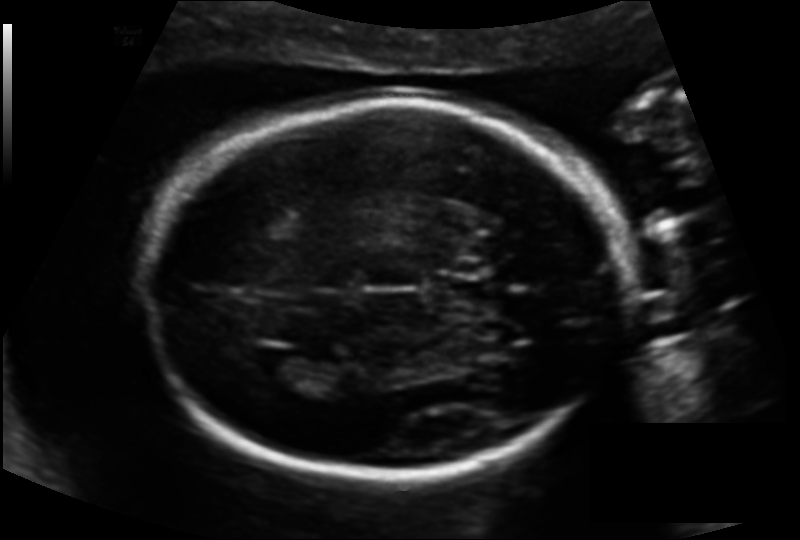
Estimate the fetal head circumference from this 2D ultrasound. Image width: 107.7 mm.

Head circumference: 186.8 mm.